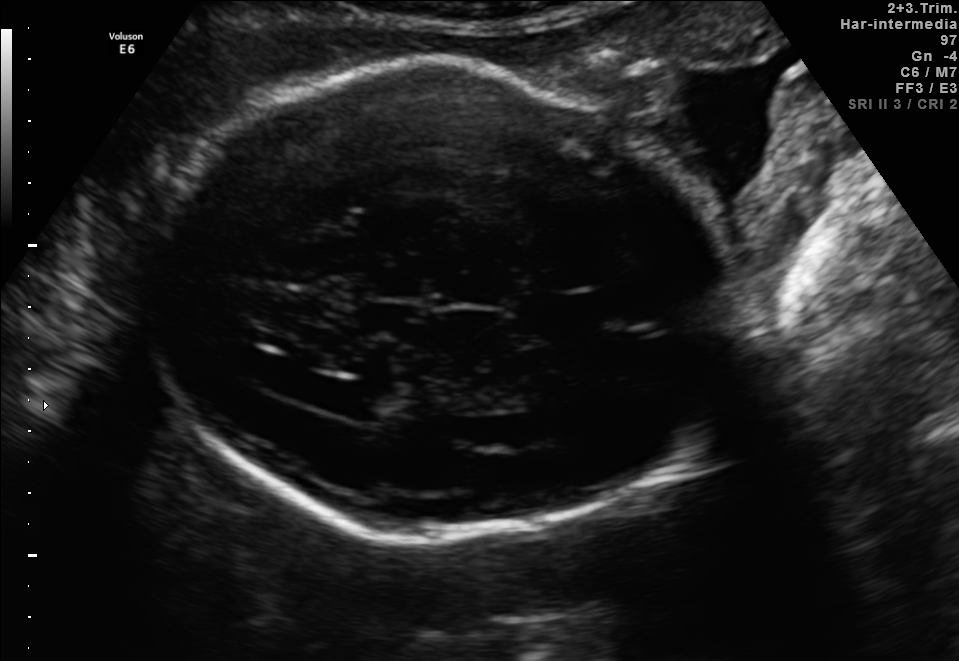
In this fetal brain, trans-ventricular plane, give bounding boxes for the head outline, cavum septum pellucidum (CSP), and lateral ventricle (LV), where visible.

Head: [125,53,758,554]
Lateral ventricle: [302,370,400,426]